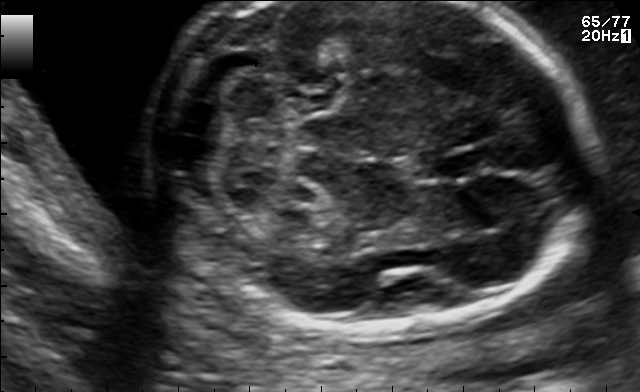
In this fetal brain, trans-cerebellum plane, give bounding boxes for the head outline, cavum septum pellucidum (CSP), and lateral ventricle (LV), where visible.

Head: [148,2,595,336]
CSP: [432,143,494,185]